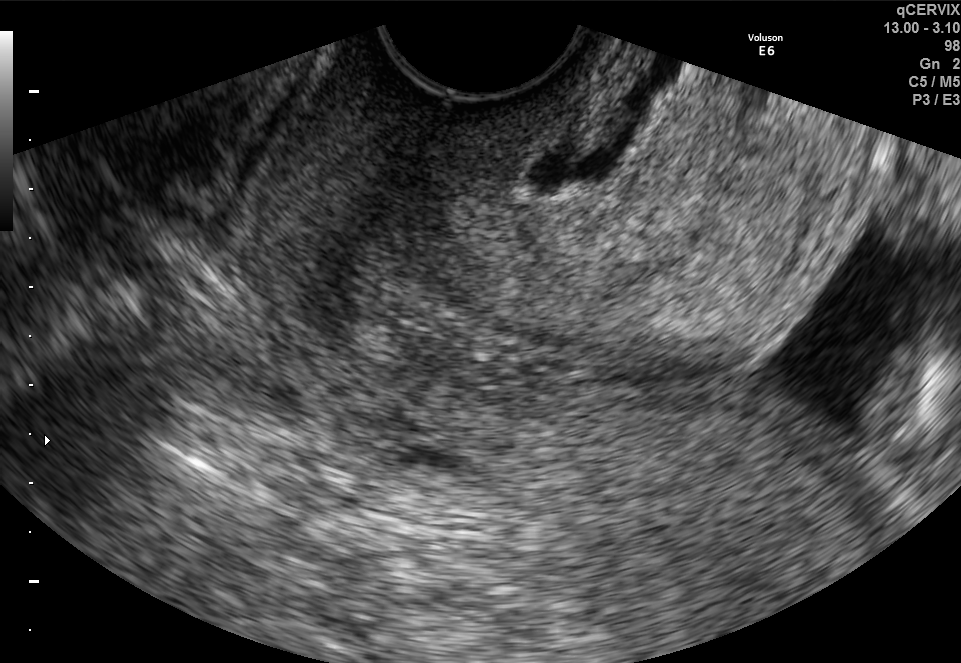
This is a 2D ultrasound frame. Does it show fetal abdomen, fetal brain, fetal femur, fetal thorax, maternal cervix, or other? If it's fetal brain and one of the three standard brain planes (trans-thalamic, trans-cerebellum, trans-ventricular), name which.

Maternal cervix